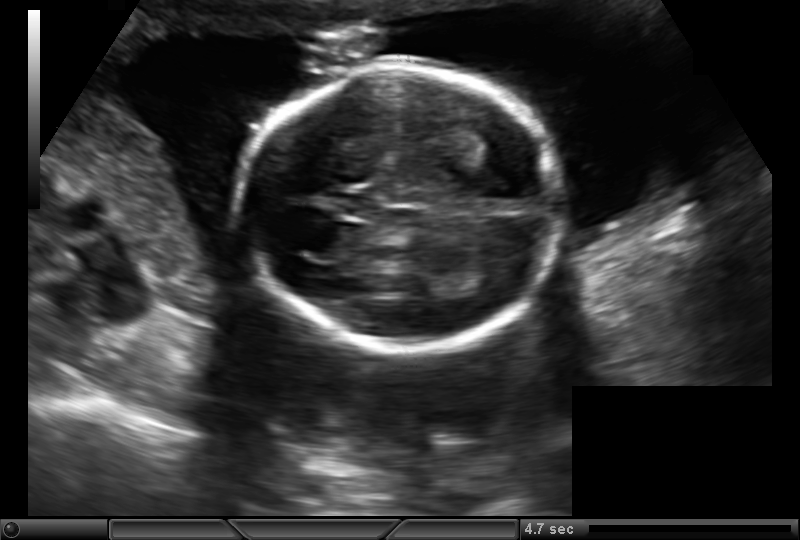
Measure the fetal head circumference shown in this ultrasound image. Image width: 129.0 mm.

Head circumference: 160.4 mm.